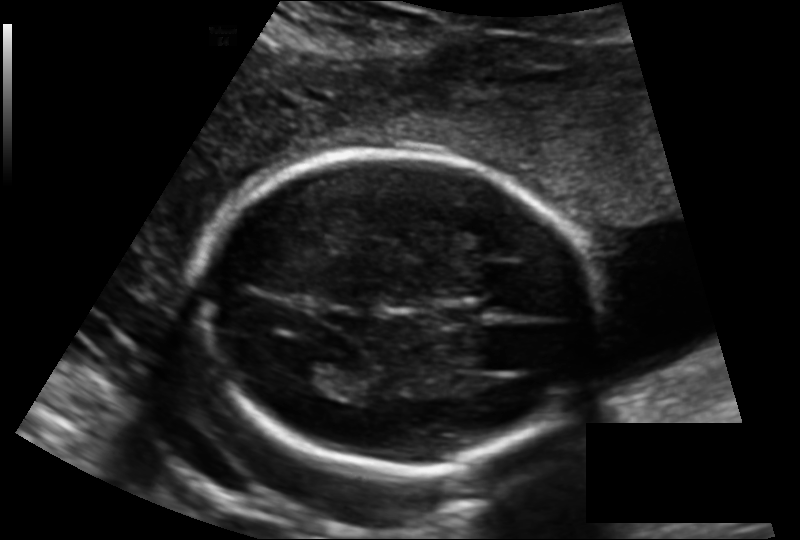
In this fetal head ultrasound, give the bounding box of the lateral ventricle. Image width: 114.7 mm.

[286,350,354,399]